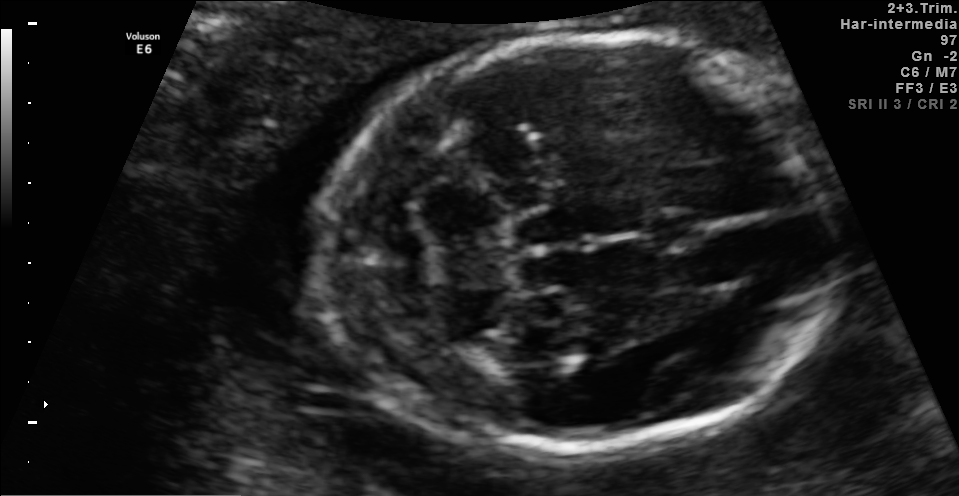
Fetal brain, trans-cerebellum plane. Give [x1,y1,x2,y2] bounding boxes for each visible structure among: fetal head, CSP, LV.

Head: [316,36,843,448]
CSP: [638,208,710,252]